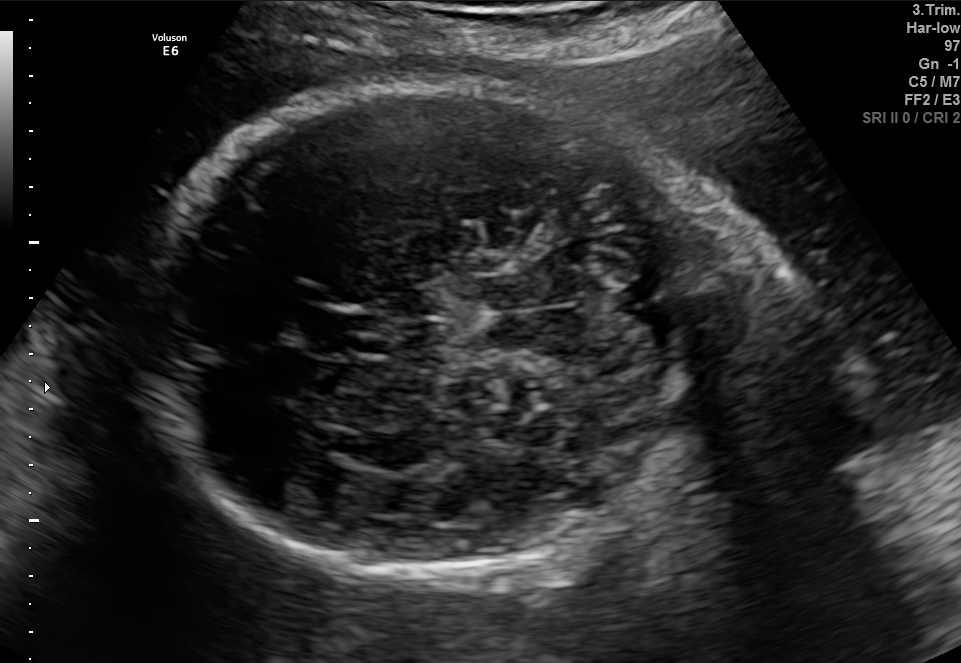
Fetal brain, trans-cerebellum plane. Locate the fetal head and, if visible, the cavum septum pellucidum (CSP) and lateral ventricle (LV). Give bounding boxes as [x1,y1,x2,y2].

Head: [146,81,723,578]
CSP: [306,307,382,361]